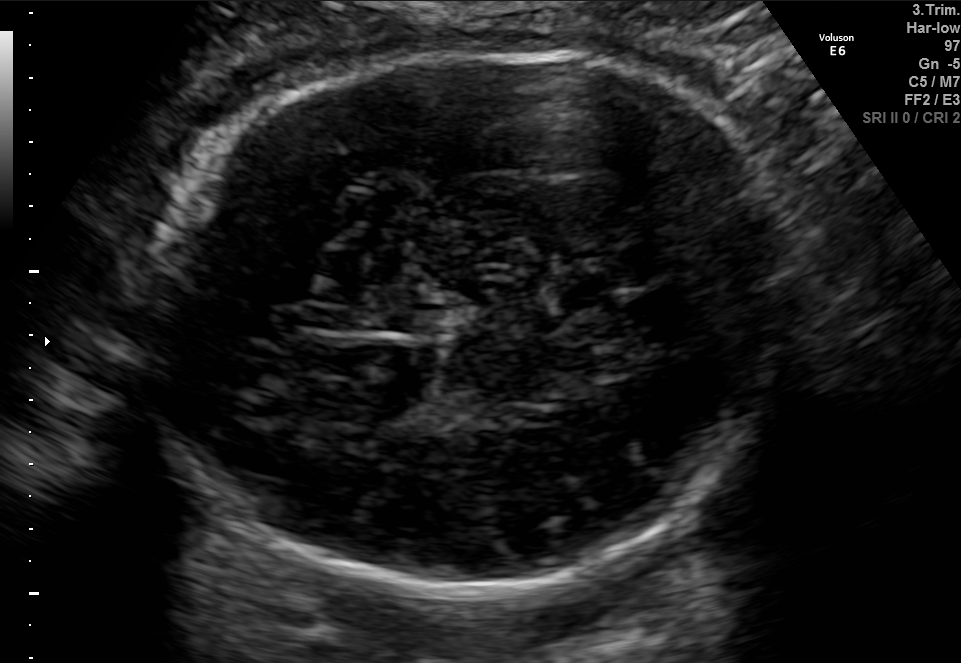
Fetal brain, trans-thalamic plane. Locate the fetal head and, if visible, the cavum septum pellucidum (CSP) and lateral ventricle (LV). Give bounding boxes as [x1,y1,x2,y2].

Head: [158,49,797,592]